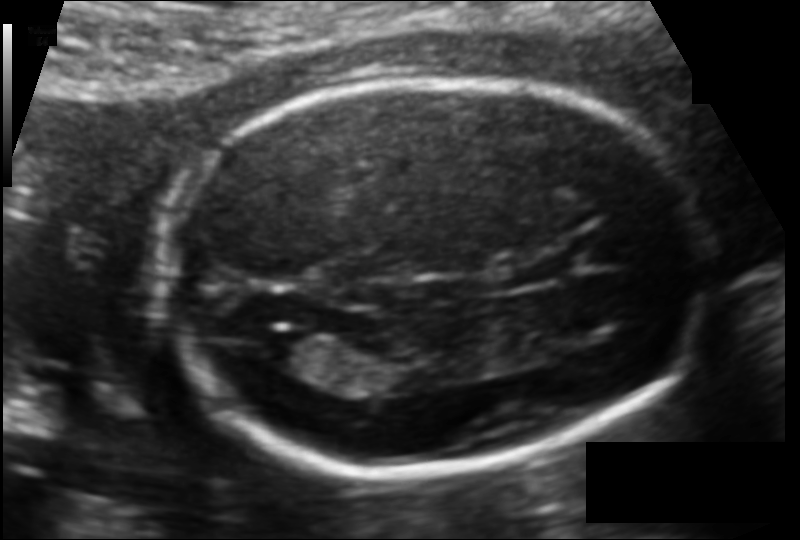
Fetal head ultrasound. Image width: 87.1 mm. Locate the lateral ventricle.

Lateral ventricle: [254,331,324,367]